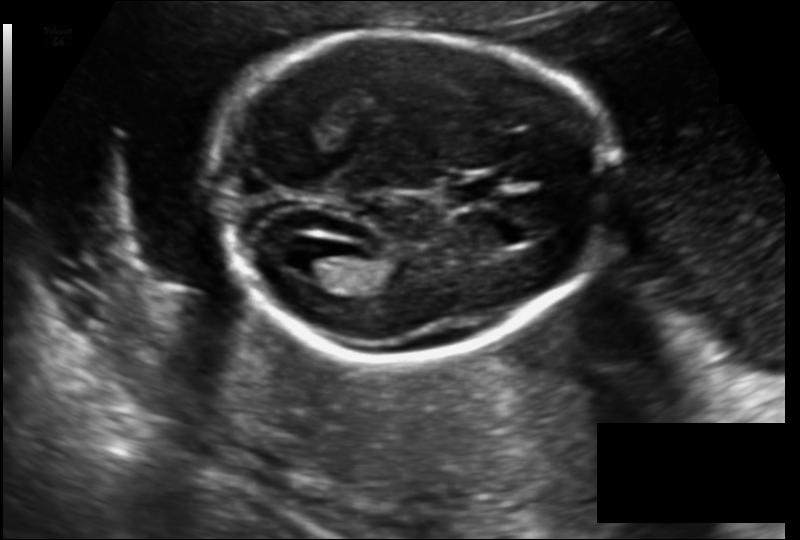
Measure the fetal head circumference shown in this ultrasound image. Image width: 113.3 mm.

Head circumference: 168.9 mm.